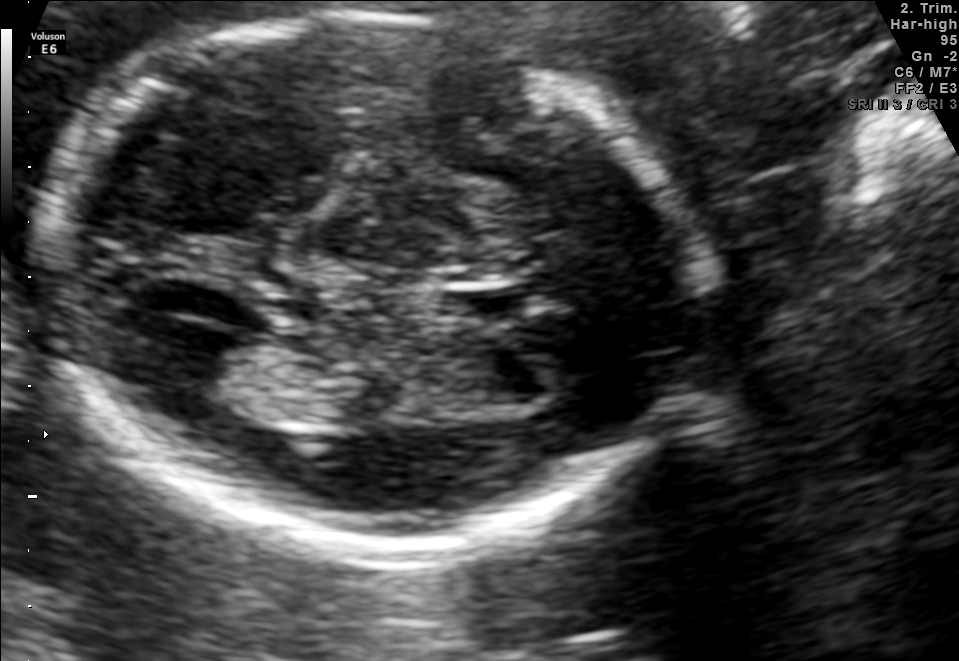
Fetal brain, trans-thalamic plane. Locate the lateral ventricle.

Lateral ventricle: [150,320,276,418]